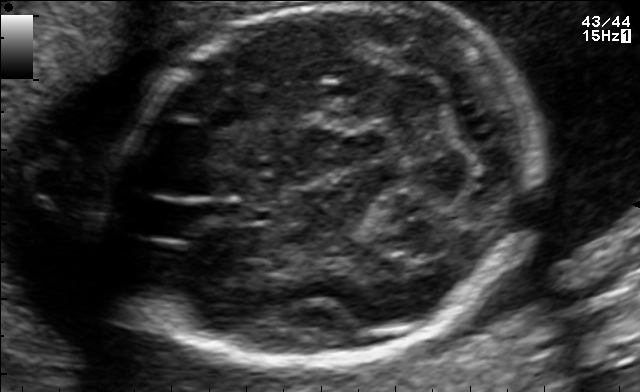
In this fetal brain, trans-cerebellum plane, give the bounding box of the fetal head.

[111,3,545,364]